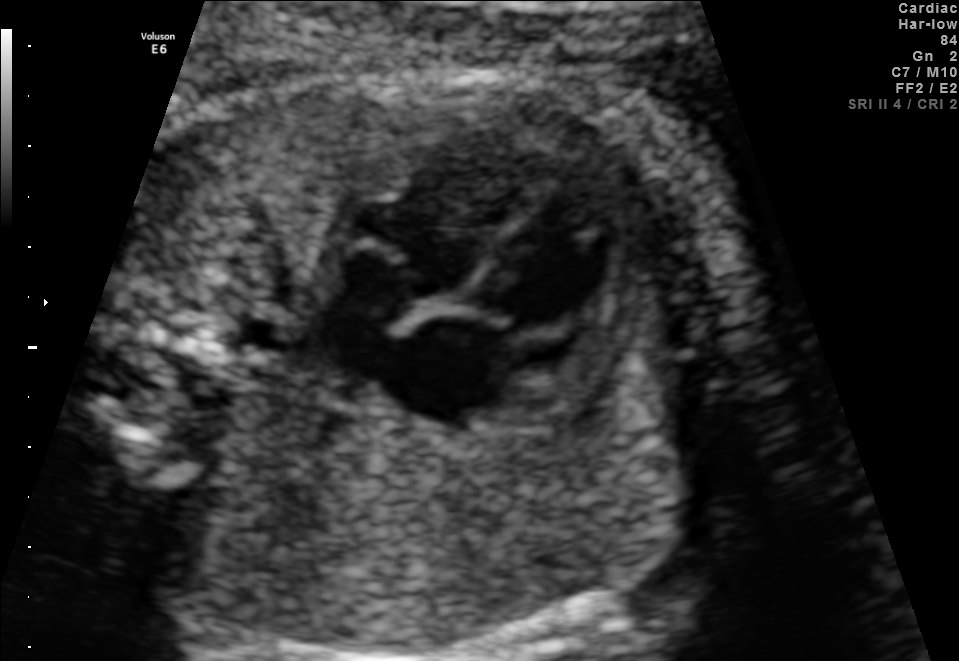
Which standard ultrasound plane is shown: fetal abdomen, fetal brain, fetal femur, fetal thorax, maternal cervix, or other? If it's fetal brain and one of the three standard brain planes (trans-thalamic, trans-cerebellum, trans-ventricular), name which.

Fetal thorax